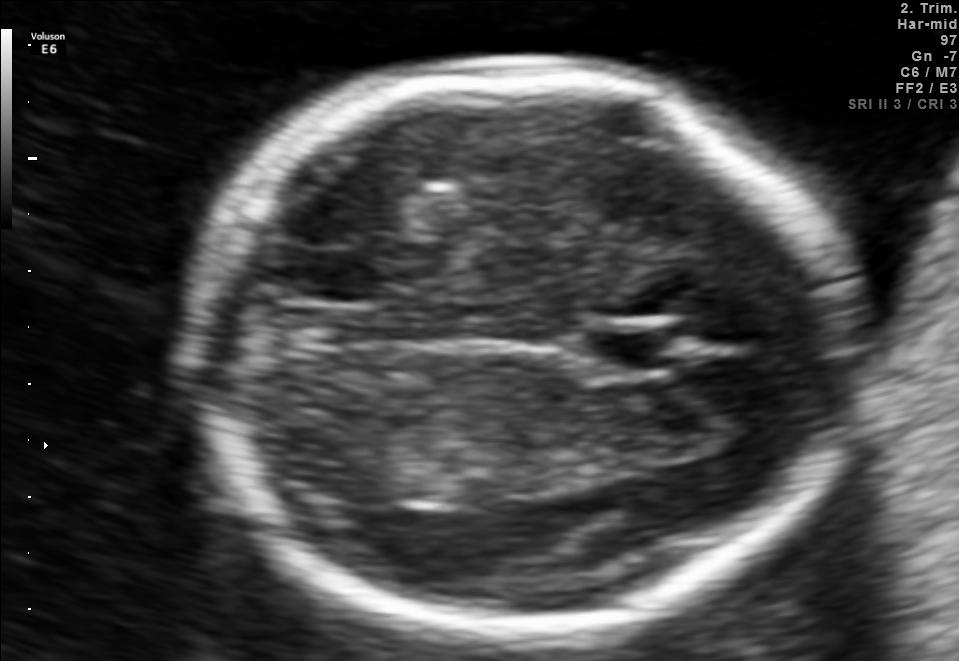
Fetal brain, trans-thalamic plane. Where is the fetal head?

Head bounding box: [187,66,852,647]